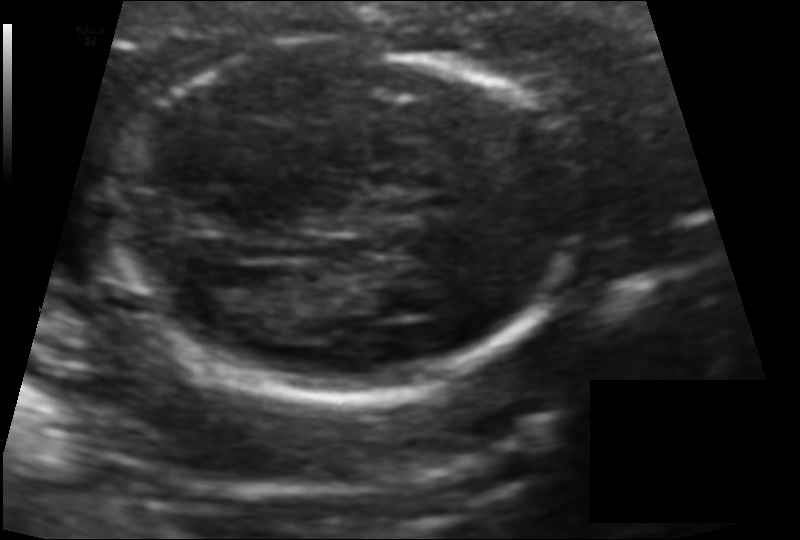
Estimate the fetal head circumference from this 2D ultrasound. Image width: 81.1 mm.

Head circumference: 135.1 mm.